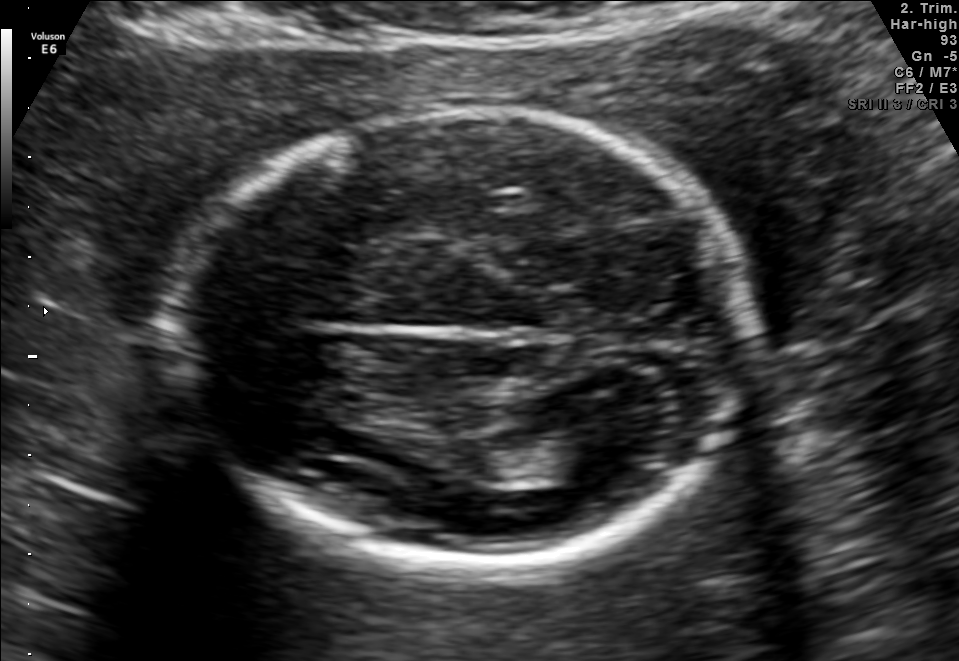
In this fetal brain, trans-thalamic plane, give the bounding box of the lateral ventricle.

[520,427,635,489]